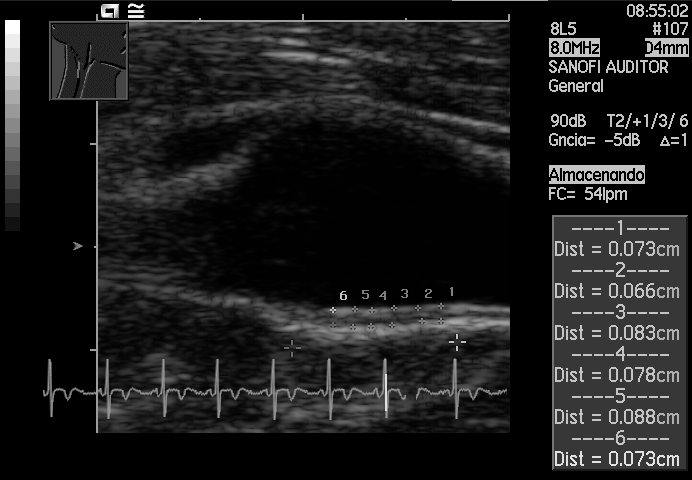
Identify the standard plane in this ultrasound image: fetal abdomen, fetal brain, fetal femur, fetal thorax, maternal cervix, or other. If it's fetal brain and one of the three standard brain planes (trans-thalamic, trans-cerebellum, trans-ventricular), name which.

Other